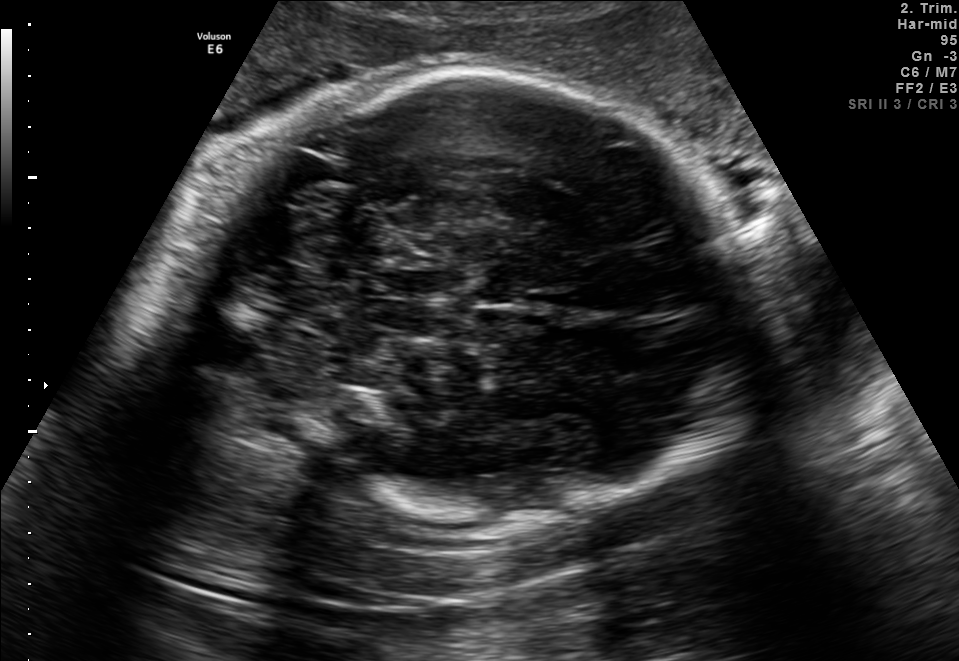
In this fetal brain, trans-thalamic plane, give the bounding box of the fetal head.

[218,67,755,528]